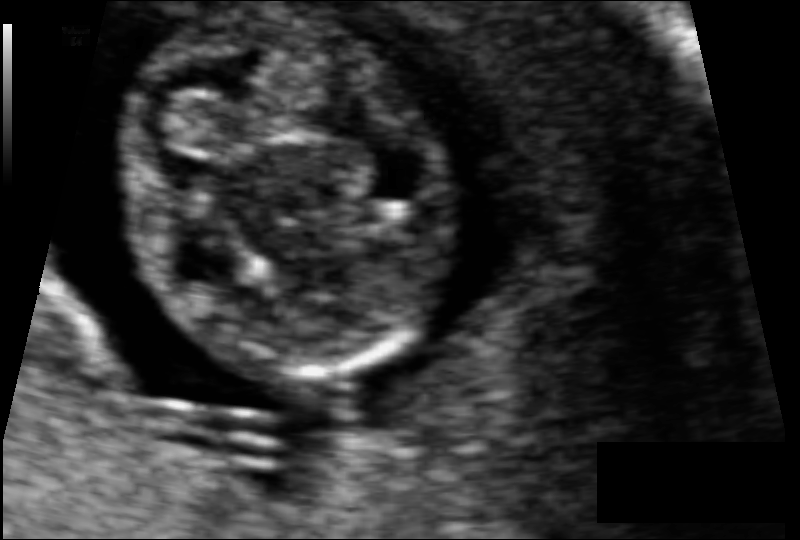
From this fetal ultrasound, estimate the head circumference (image width 49.6 mm).

Head circumference: 68.8 mm.